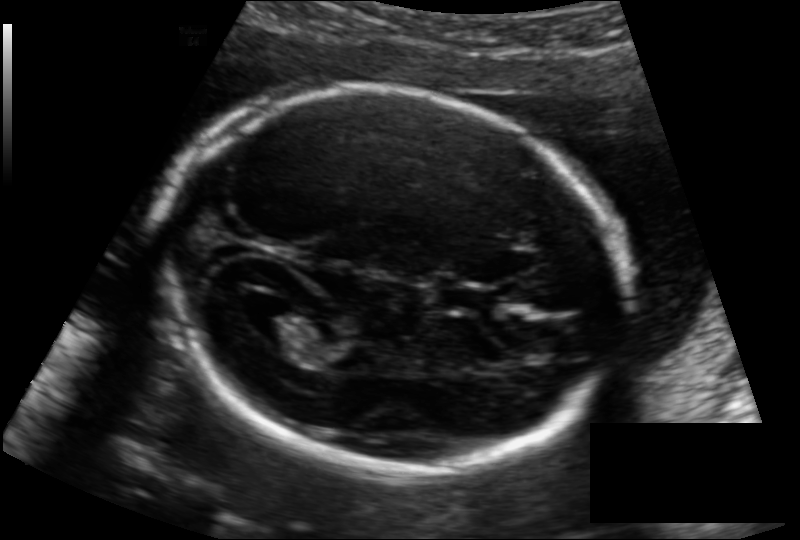
Estimate the fetal head circumference from this 2D ultrasound. Image width: 106.5 mm.

Head circumference: 180.8 mm.